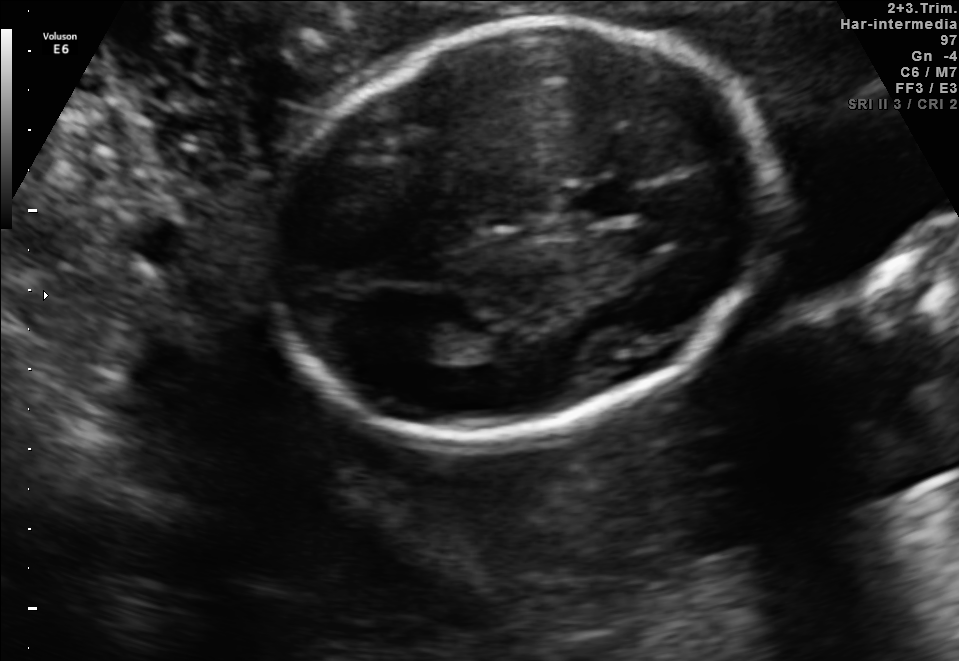
Fetal brain, trans-thalamic plane. Locate the cavum septum pellucidum.

CSP: [568,176,640,226]